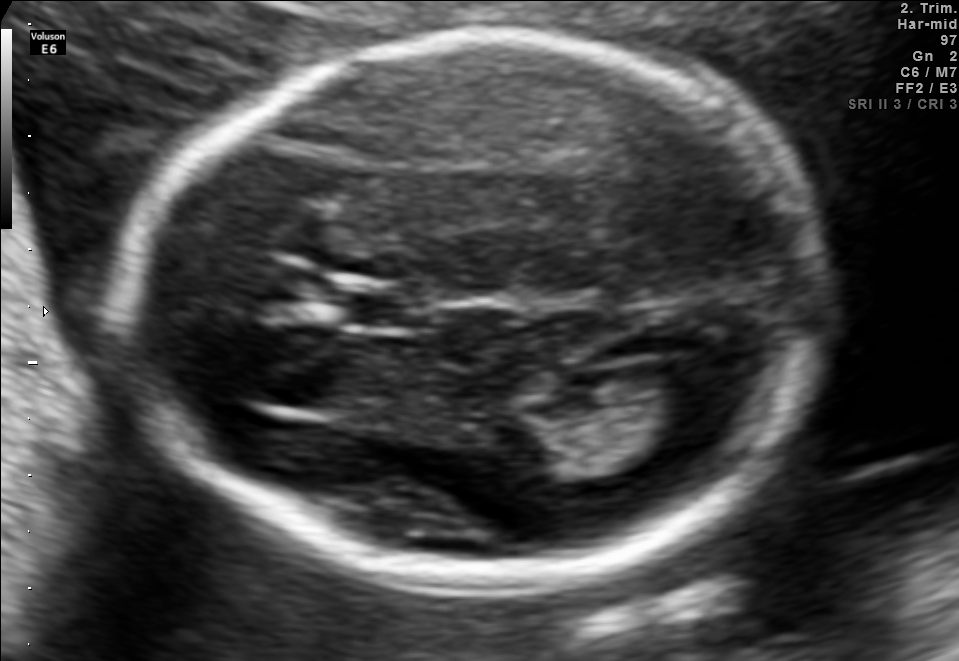
Fetal brain, trans-ventricular plane. Locate the fetal head.

Head: [131,22,840,589]